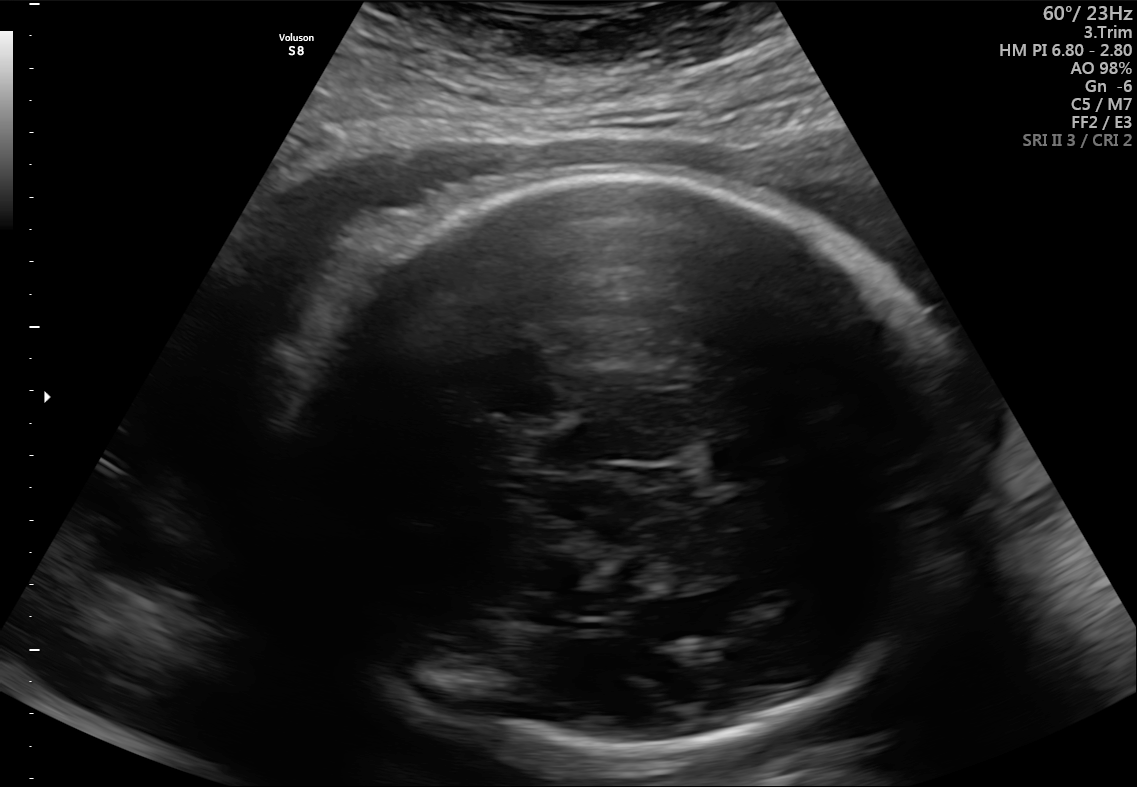
Fetal brain, trans-thalamic plane. Locate the cavum septum pellucidum.

CSP: [710,440,777,479]